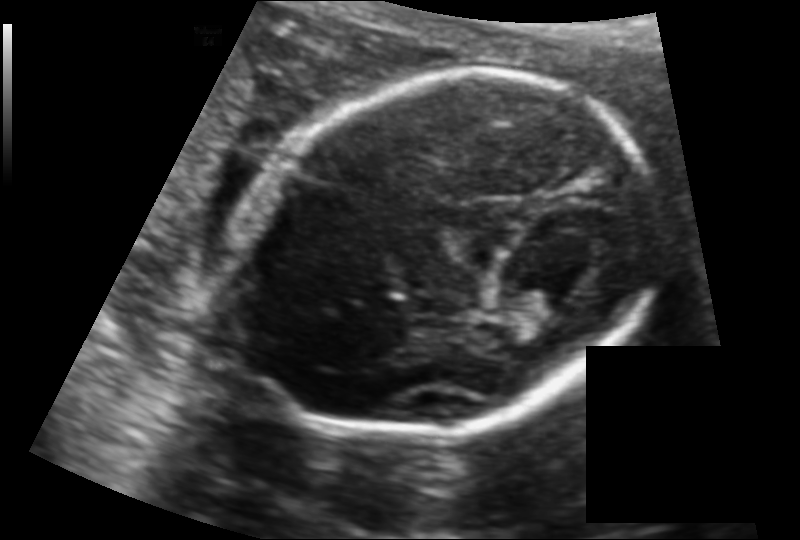
Fetal head ultrasound. Image width: 103.7 mm. Give [x1,y1,x2,y2] bounding boxes for each visible structure among: fetal head, CSP, LV.

Head: [222,70,652,437]